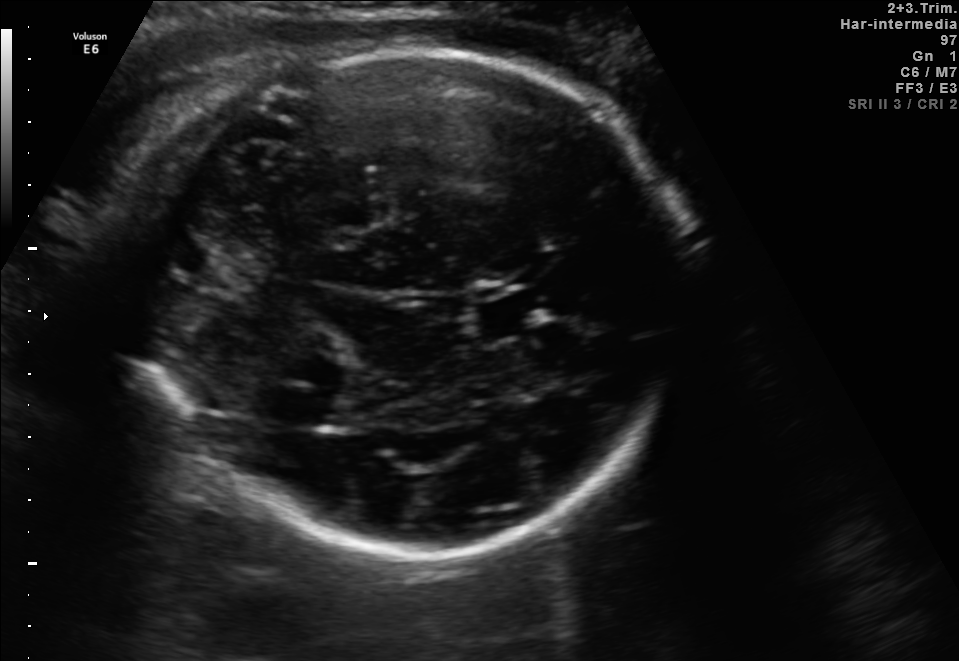
Fetal brain, trans-thalamic plane. Locate the cavum septum pellucidum.

CSP: [474,289,546,342]